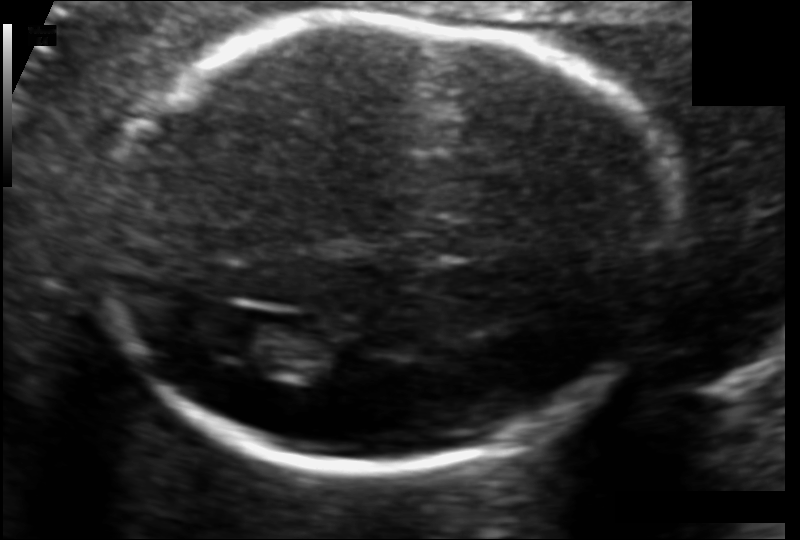
Estimate the fetal head circumference from this 2D ultrasound. Image width: 84.9 mm.

Head circumference: 175.1 mm.